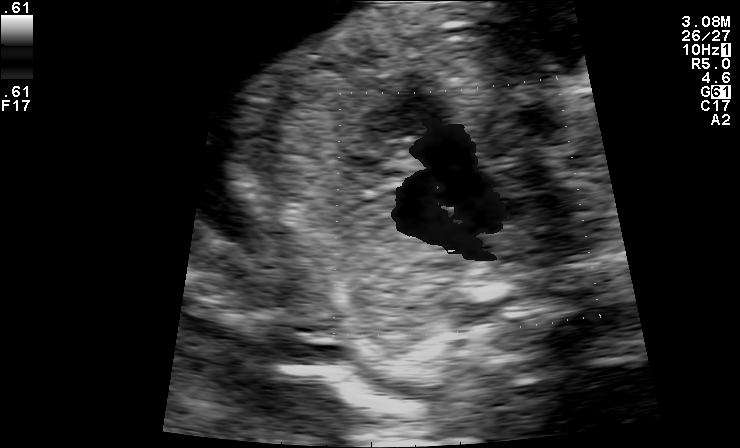
Classify this ultrasound image as one of these — fetal abdomen, fetal brain, fetal femur, fetal thorax, maternal cervix, or other. If it's fetal brain and one of the three standard brain planes (trans-thalamic, trans-cerebellum, trans-ventricular), name which.

Other